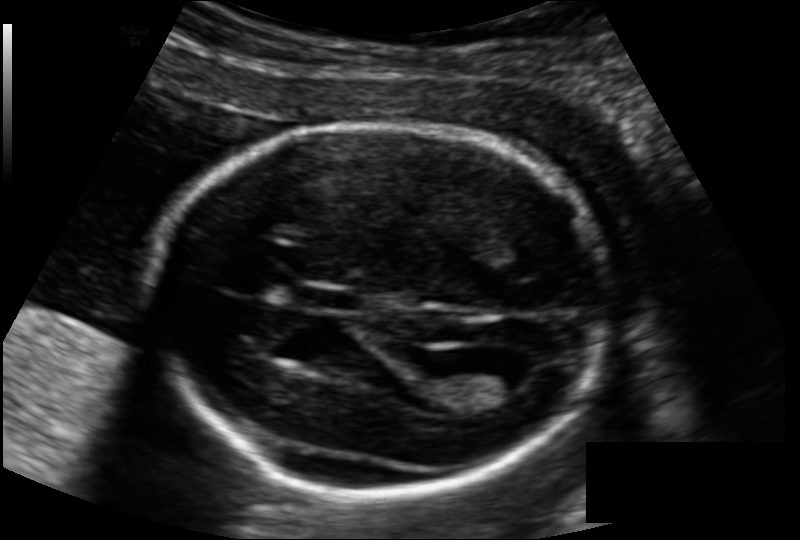
In this fetal head ultrasound, give the bounding box of the cavum septum pellucidum. Image width: 106.7 mm.

[295,280,355,315]